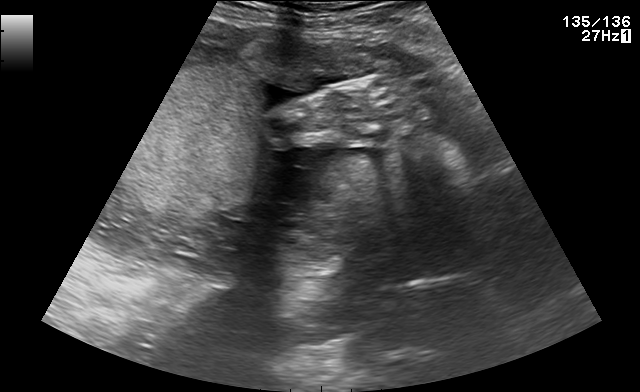
Classify this ultrasound image as one of these — fetal abdomen, fetal brain, fetal femur, fetal thorax, maternal cervix, or other. If it's fetal brain and one of the three standard brain planes (trans-thalamic, trans-cerebellum, trans-ventricular), name which.

Other